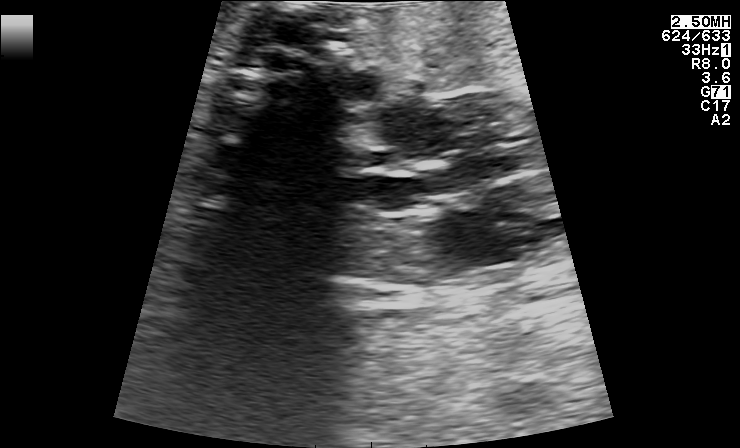
Which standard ultrasound plane is shown: fetal abdomen, fetal brain, fetal femur, fetal thorax, maternal cervix, or other? If it's fetal brain and one of the three standard brain planes (trans-thalamic, trans-cerebellum, trans-ventricular), name which.

Other